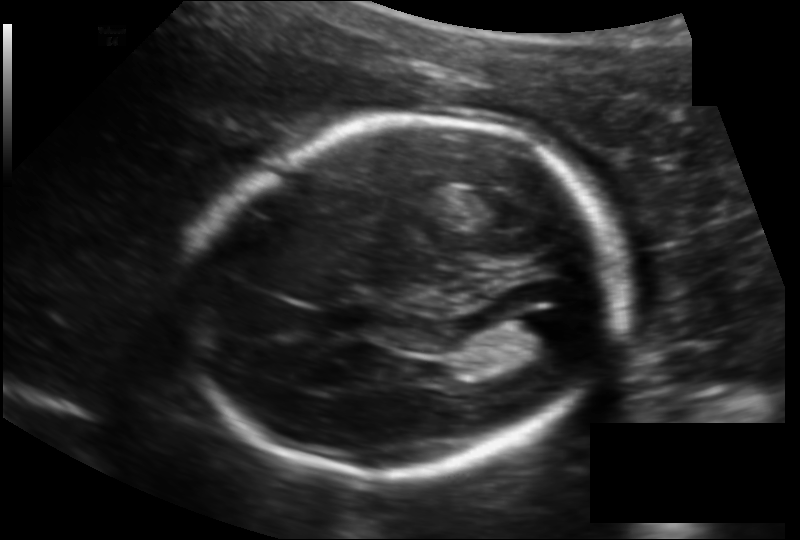
From this fetal ultrasound, estimate the head circumference (image width 115.9 mm).

Head circumference: 185.8 mm.